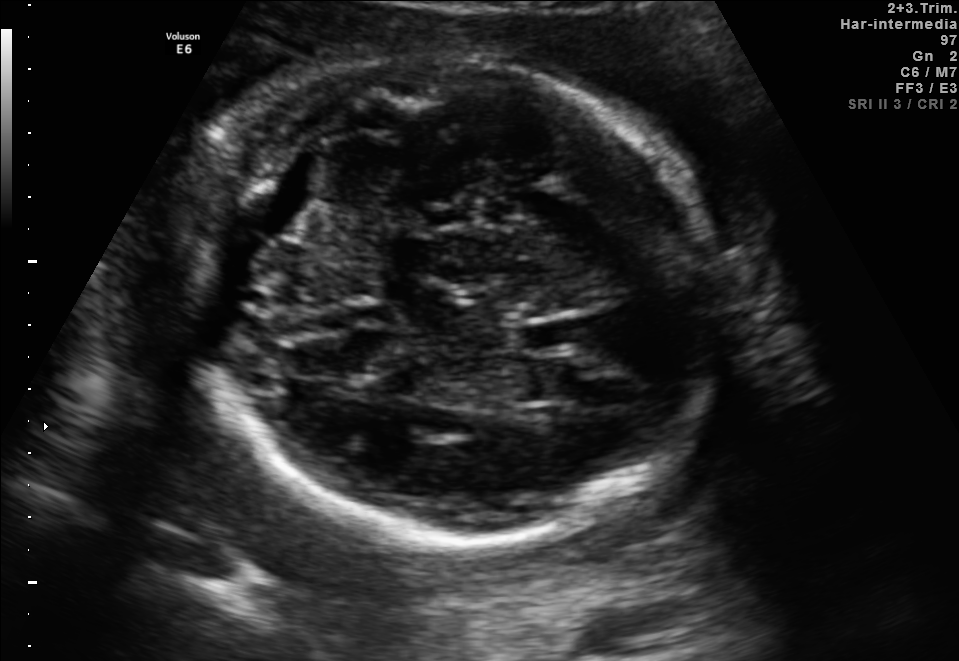
Classify this ultrasound image as one of these — fetal abdomen, fetal brain, fetal femur, fetal thorax, maternal cervix, or other. If it's fetal brain and one of the three standard brain planes (trans-thalamic, trans-cerebellum, trans-ventricular), name which.

Fetal brain (trans-thalamic plane)